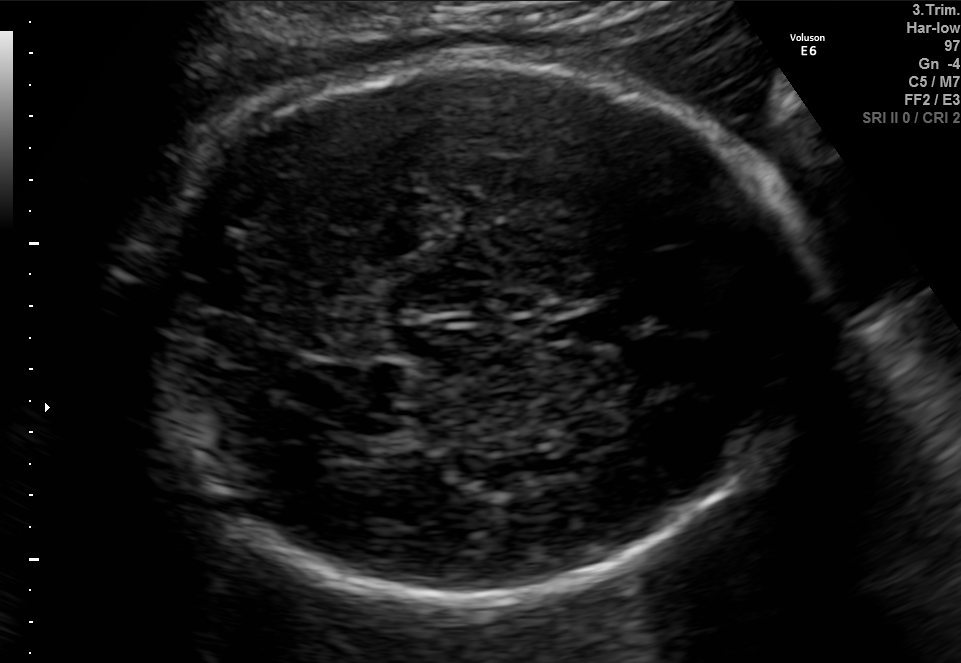
Fetal brain, trans-thalamic plane. Where is the cavum septum pellucidum?

CSP bounding box: [555,309,627,347]